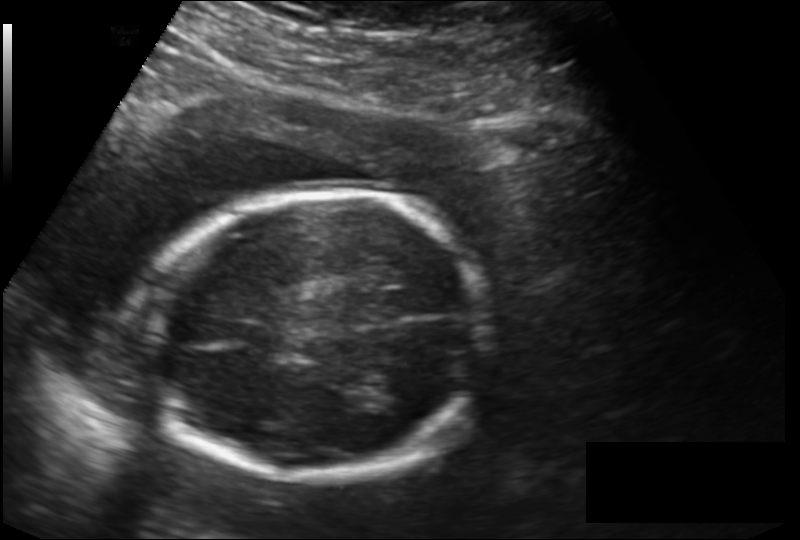
Estimate the fetal head circumference from this 2D ultrasound. Image width: 133.1 mm.

Head circumference: 173.1 mm.